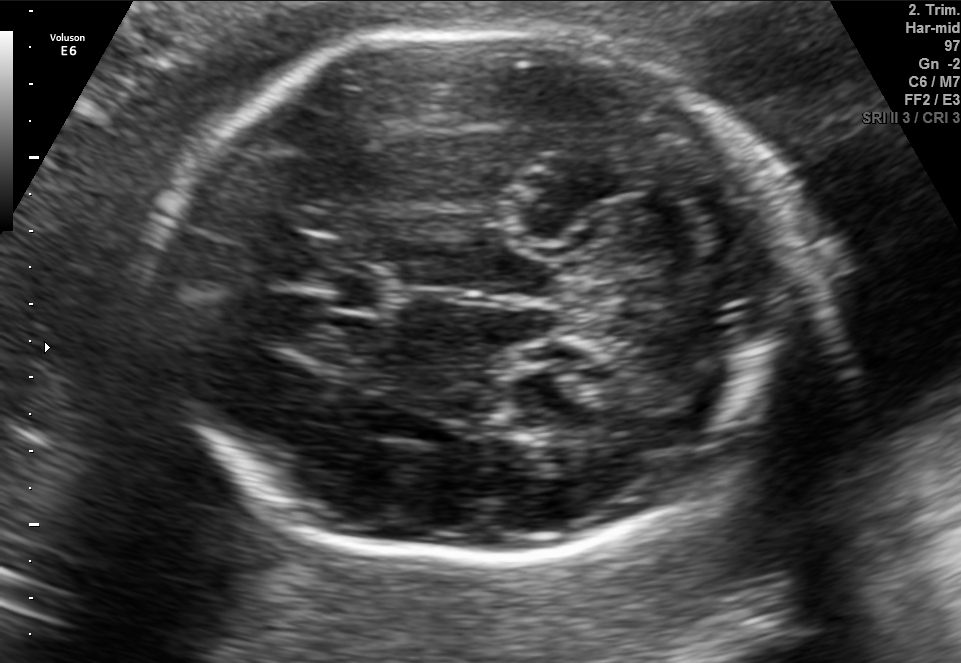
Fetal brain, trans-cerebellum plane. Locate the cavum septum pellucidum.

CSP: [324,268,400,318]